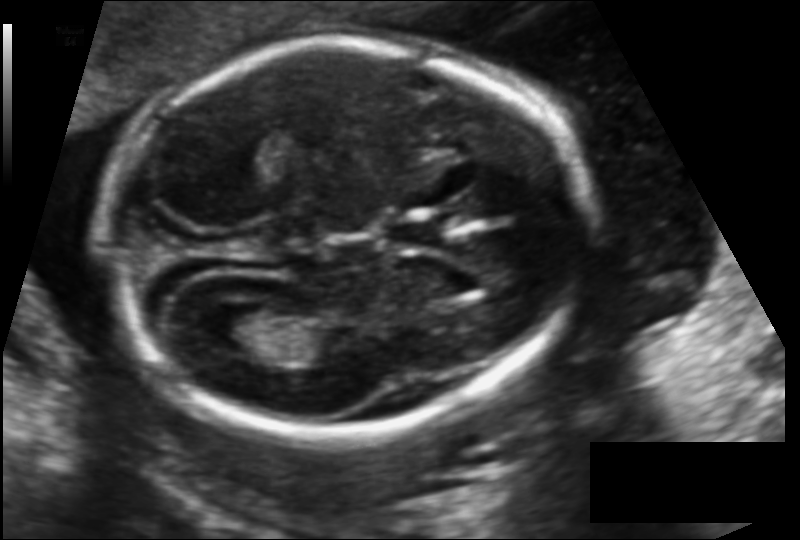
From this fetal ultrasound, estimate the head circumference (image width 98.7 mm).

Head circumference: 173.7 mm.